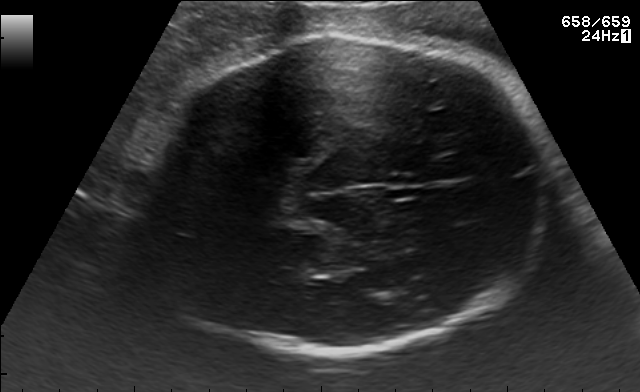
In this fetal brain, trans-thalamic plane, give bounding boxes for the head outline, cavum septum pellucidum (CSP), and lateral ventricle (LV), where visible.

Head: [120,37,552,351]